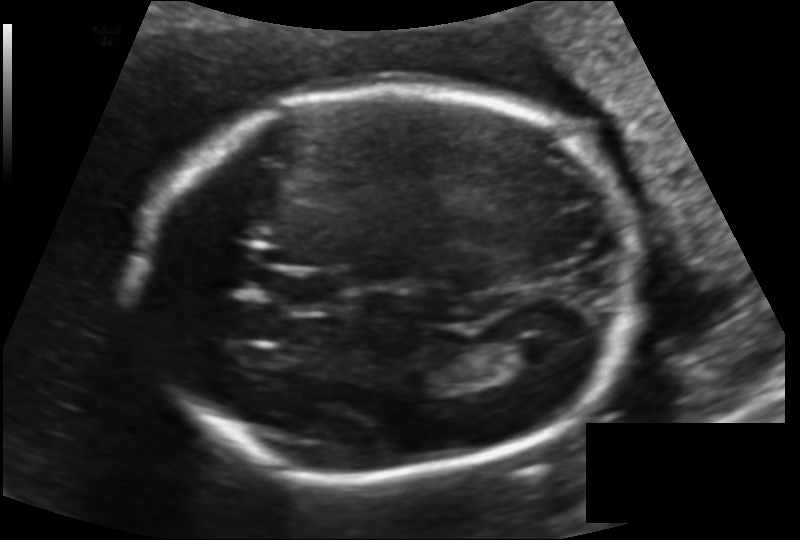
Fetal head ultrasound. Image width: 115.0 mm. Where is the lateral ventricle?

Lateral ventricle bounding box: [501,330,560,373]